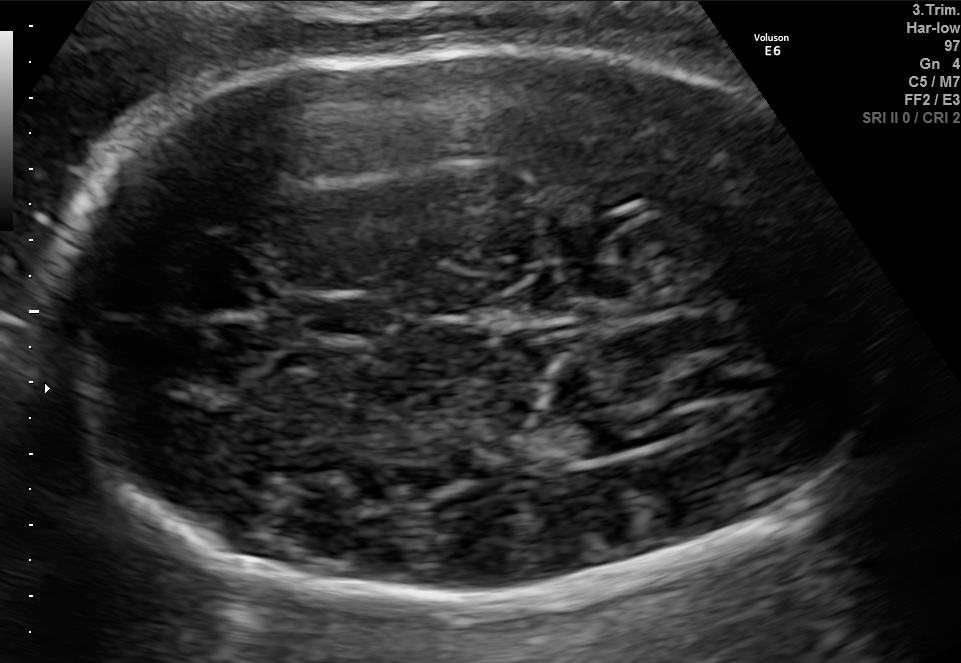
Fetal brain, trans-thalamic plane. Locate the cavum septum pellucidum.

CSP: [296,299,389,335]